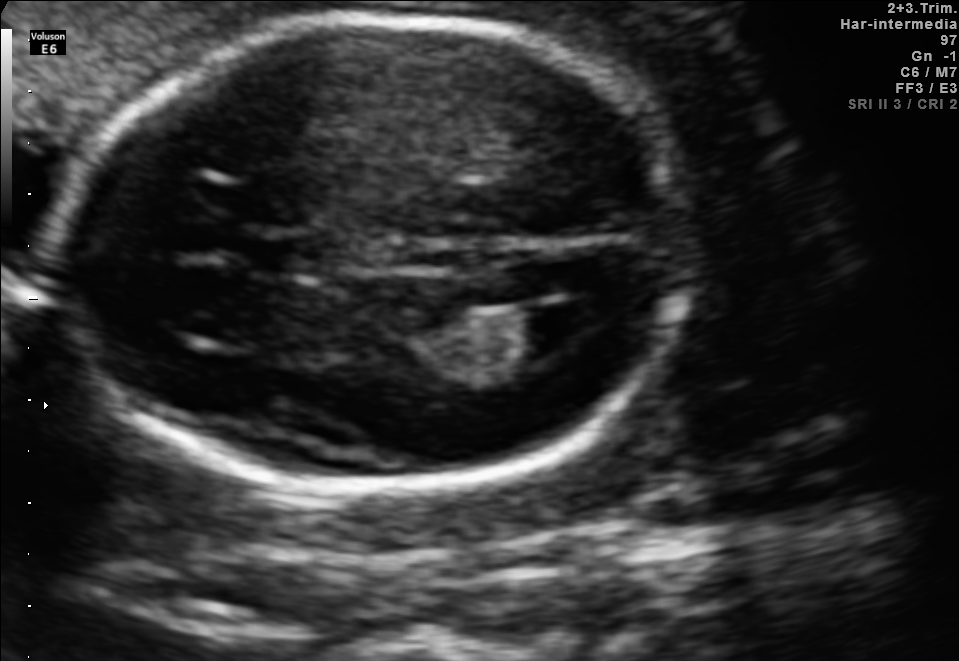
Fetal brain, trans-ventricular plane. Where is the lateral ventricle?

Lateral ventricle bounding box: [516,294,607,360]